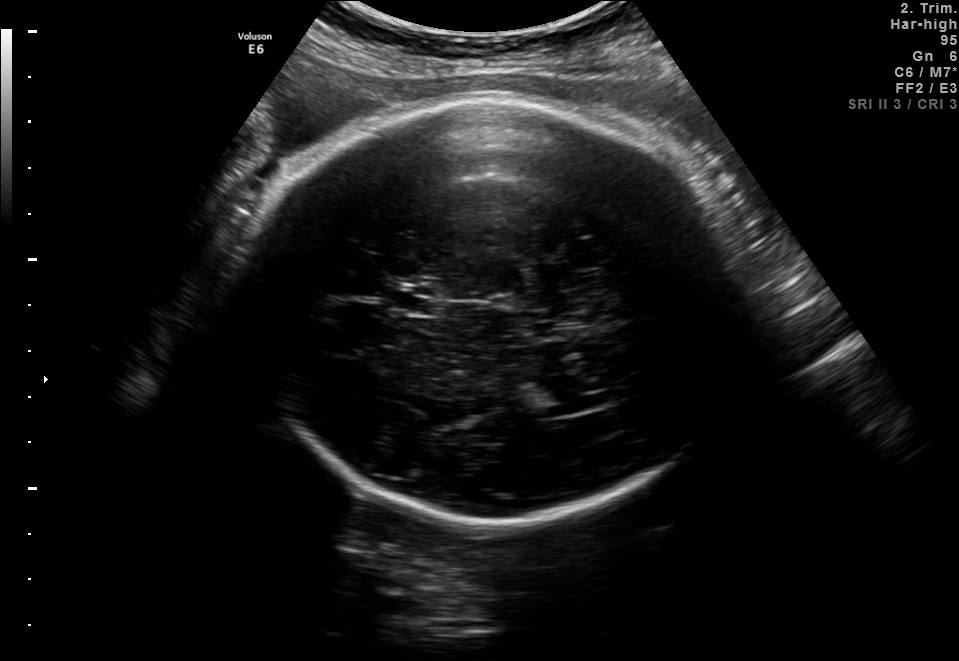
Fetal brain, trans-ventricular plane. Where is the cavum septum pellucidum?

CSP bounding box: [381,287,442,314]